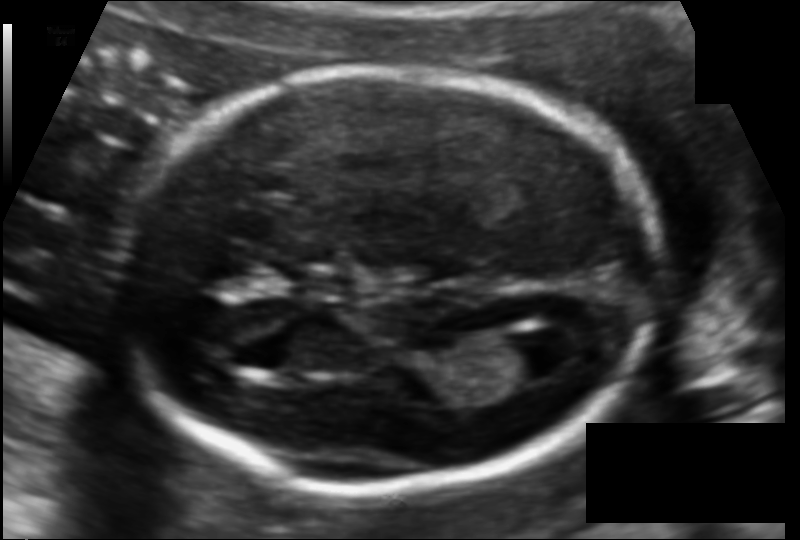
Estimate the fetal head circumference from this 2D ultrasound. Image width: 85.9 mm.

Head circumference: 165.3 mm.